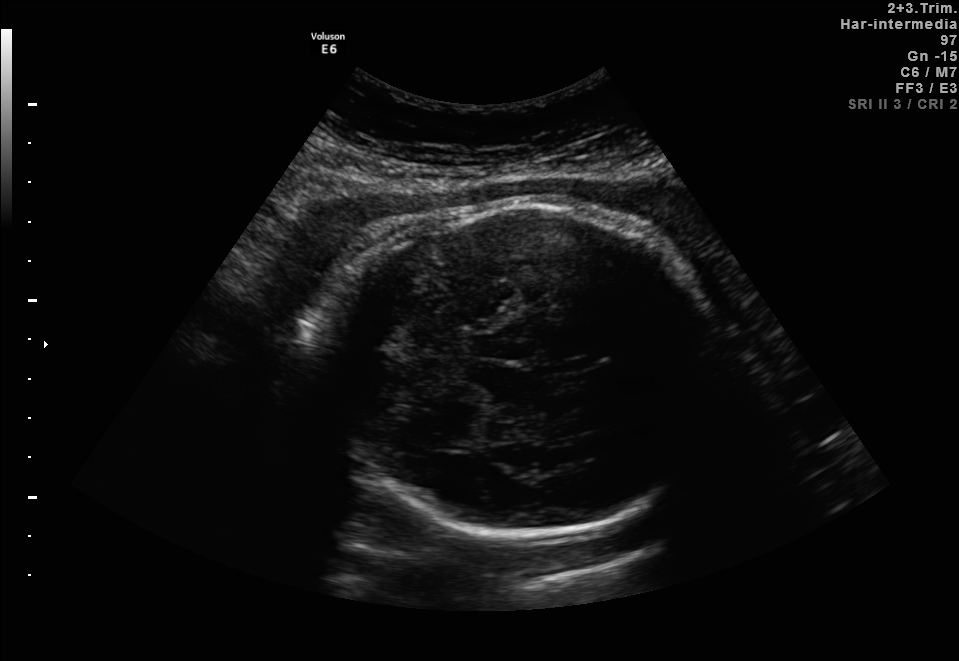
Fetal brain, trans-thalamic plane. Locate the fetal head.

Head: [310,198,721,539]